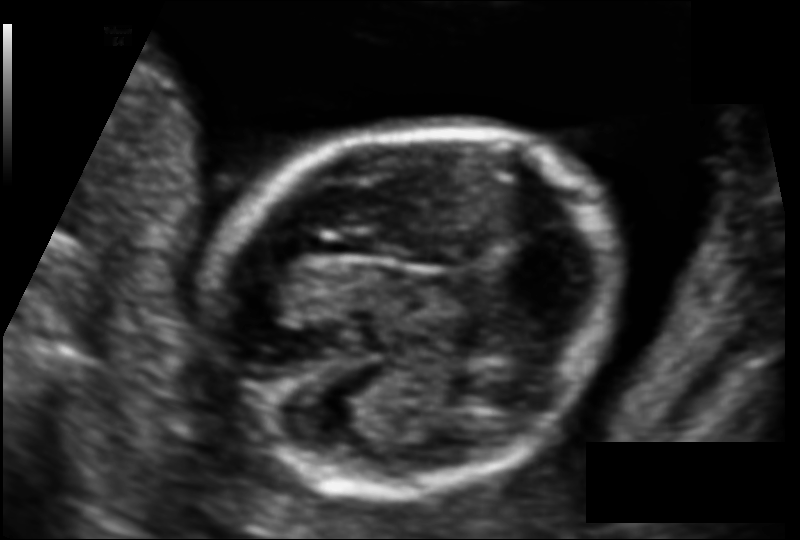
Fetal head ultrasound. Image width: 79.2 mm. Where is the fetal head?

Head bounding box: [206,124,621,491]